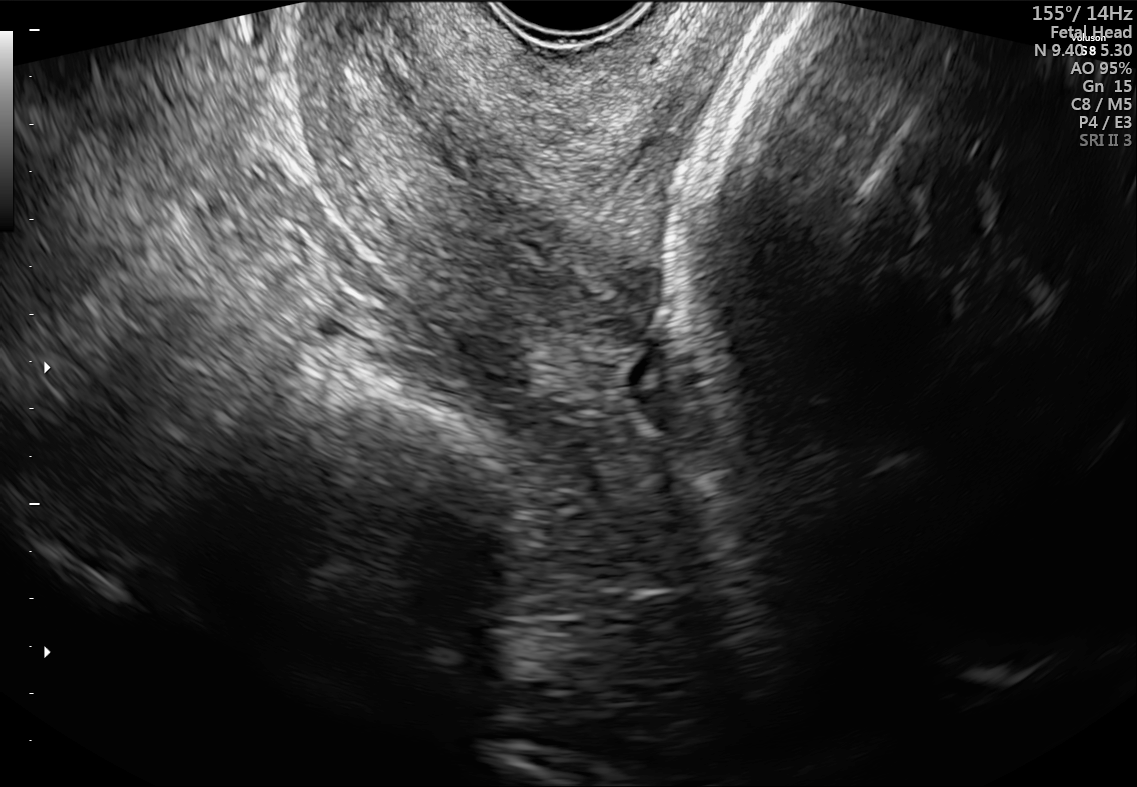
Which standard ultrasound plane is shown: fetal abdomen, fetal brain, fetal femur, fetal thorax, maternal cervix, or other? If it's fetal brain and one of the three standard brain planes (trans-thalamic, trans-cerebellum, trans-ventricular), name which.

Maternal cervix